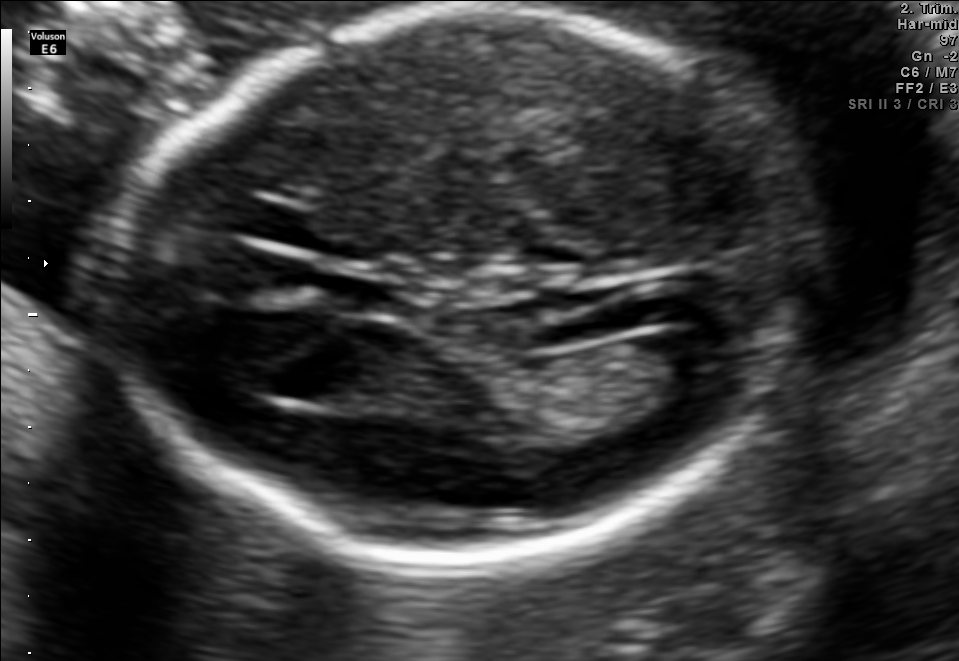
Fetal brain, trans-ventricular plane. Locate the fetal head and, if visible, the cavum septum pellucidum (CSP) and lateral ventricle (LV). Give bounding boxes as [x1,y1,x2,y2].

Head: [101,4,828,565]
CSP: [332,276,404,319]
Lateral ventricle: [634,312,753,405]